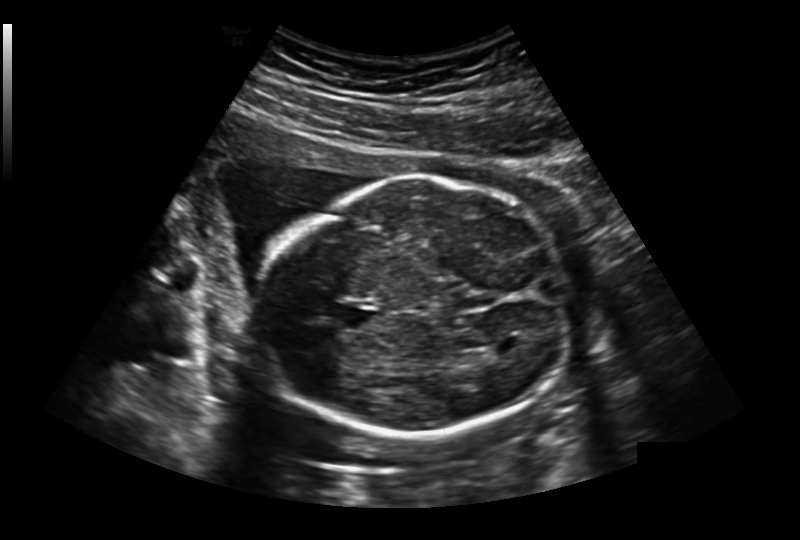
In this fetal head ultrasound, give the bounding box of the fetal head. Image width: 188.6 mm.

[256,176,571,440]